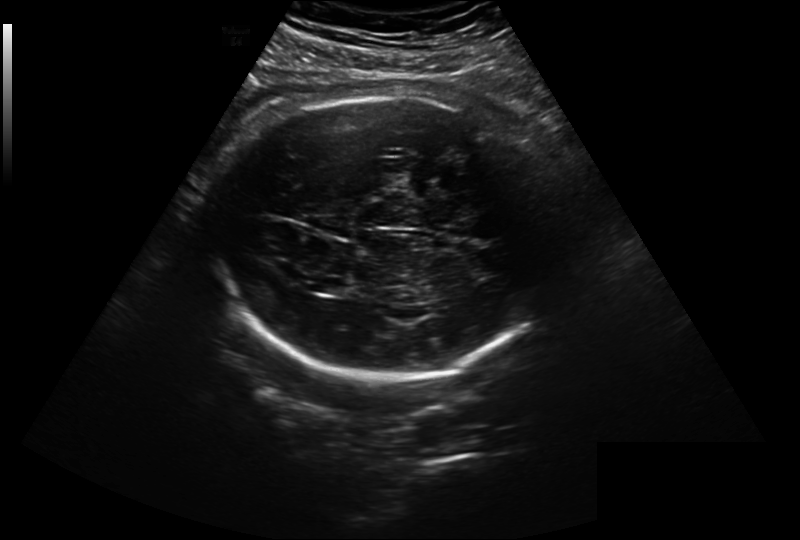
Fetal head ultrasound. Image width: 239.2 mm. Locate the fetal head.

Head: [217,95,553,383]